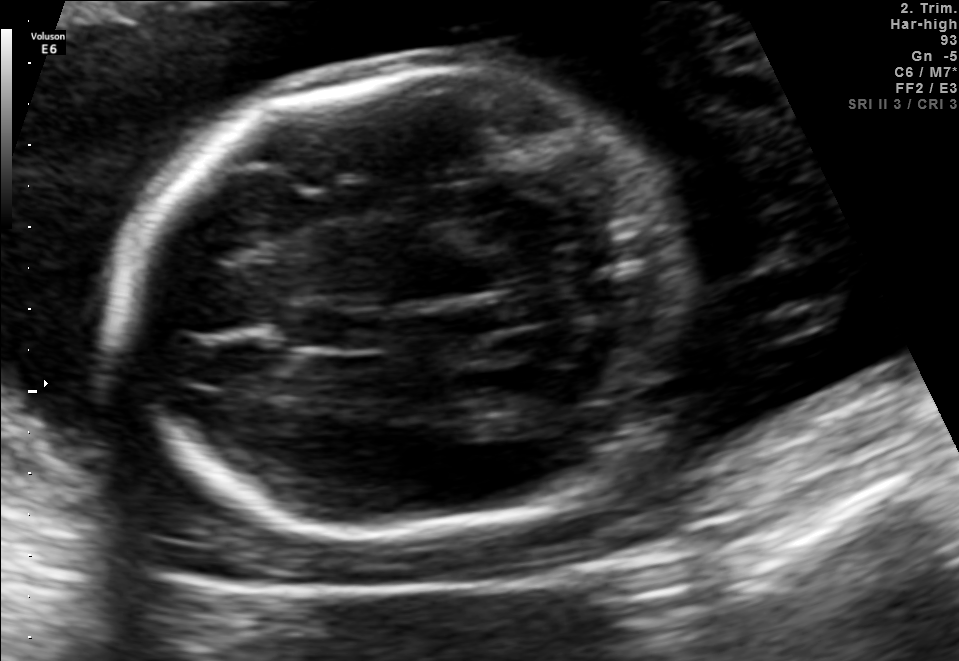
Identify the standard plane in this ultrasound image: fetal abdomen, fetal brain, fetal femur, fetal thorax, maternal cervix, or other. If it's fetal brain and one of the three standard brain planes (trans-thalamic, trans-cerebellum, trans-ventricular), name which.

Fetal brain (trans-cerebellum plane)